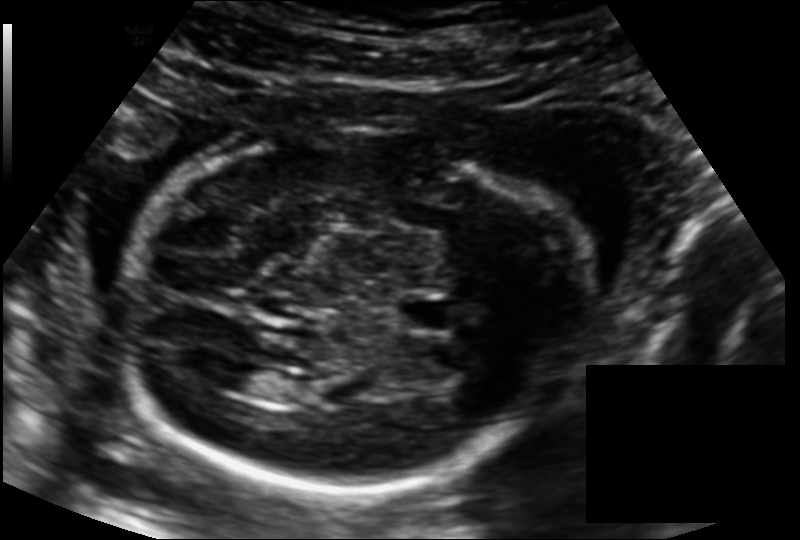
Fetal head ultrasound. Image width: 111.3 mm. Locate the cavum septum pellucidum.

CSP: [400,298,453,331]